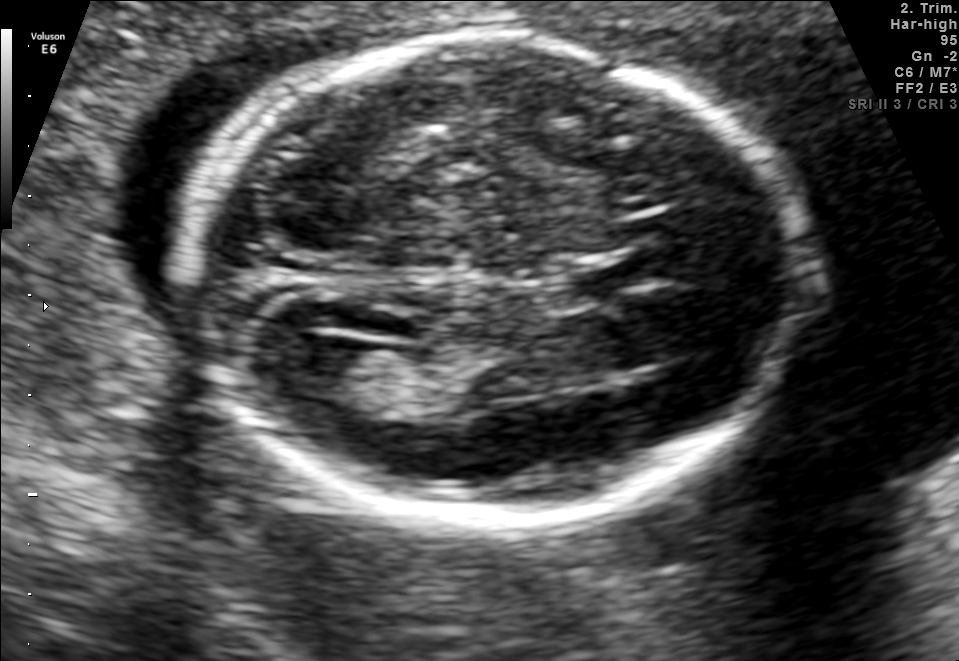
Fetal brain, trans-ventricular plane. Give [x1,y1,x2,y2] bounding boxes for each visible structure among: fetal head, CSP, LV.

Head: [173,30,822,533]
CSP: [530,238,668,314]
Lateral ventricle: [264,326,377,409]